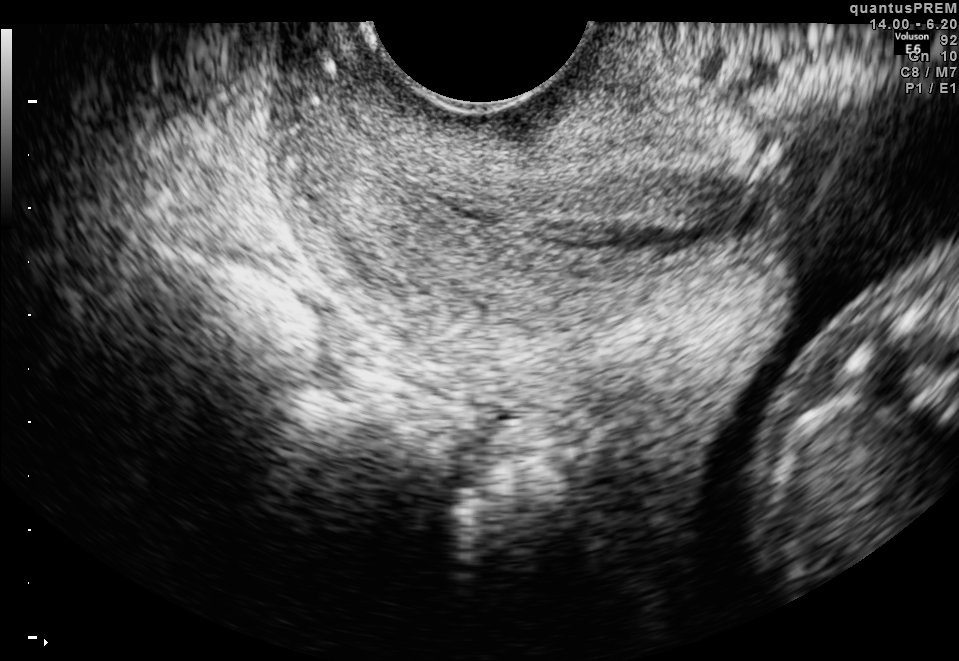
Identify the standard plane in this ultrasound image: fetal abdomen, fetal brain, fetal femur, fetal thorax, maternal cervix, or other. If it's fetal brain and one of the three standard brain planes (trans-thalamic, trans-cerebellum, trans-ventricular), name which.

Maternal cervix